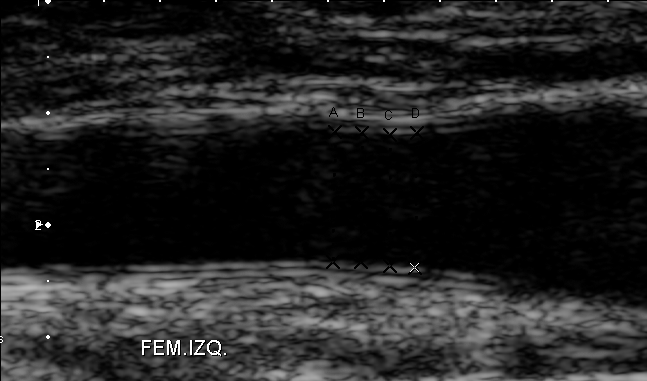
Identify the standard plane in this ultrasound image: fetal abdomen, fetal brain, fetal femur, fetal thorax, maternal cervix, or other. If it's fetal brain and one of the three standard brain planes (trans-thalamic, trans-cerebellum, trans-ventricular), name which.

Other